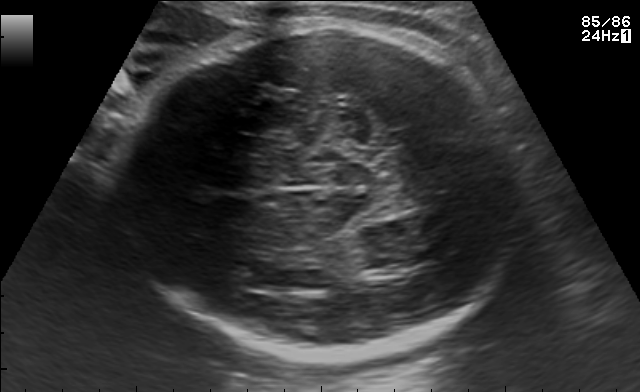
Fetal brain, trans-thalamic plane. Locate the fetal head.

Head: [114,26,529,358]